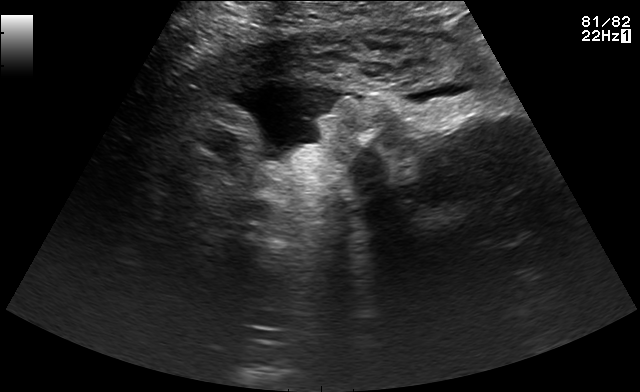
This is a 2D ultrasound frame. Does it show fetal abdomen, fetal brain, fetal femur, fetal thorax, maternal cervix, or other? If it's fetal brain and one of the three standard brain planes (trans-thalamic, trans-cerebellum, trans-ventricular), name which.

Other